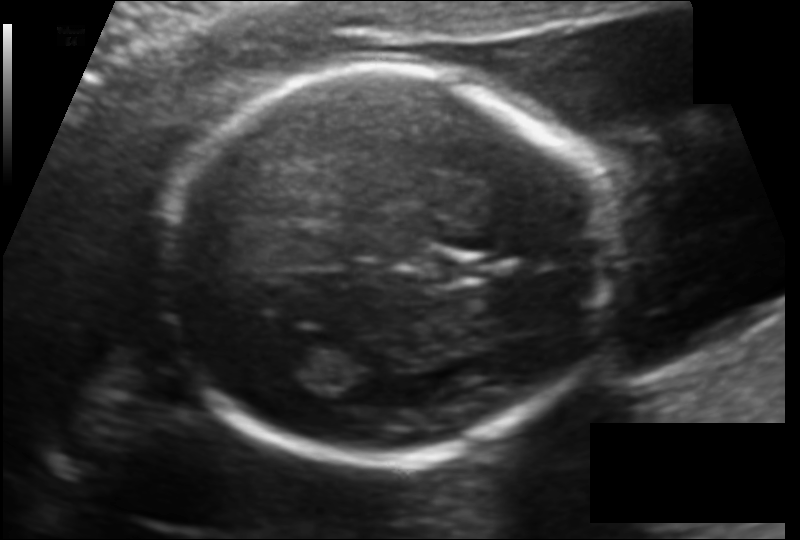
In this fetal head ultrasound, give the bounding box of the fetal head. Image width: 98.0 mm.

[156,69,606,462]